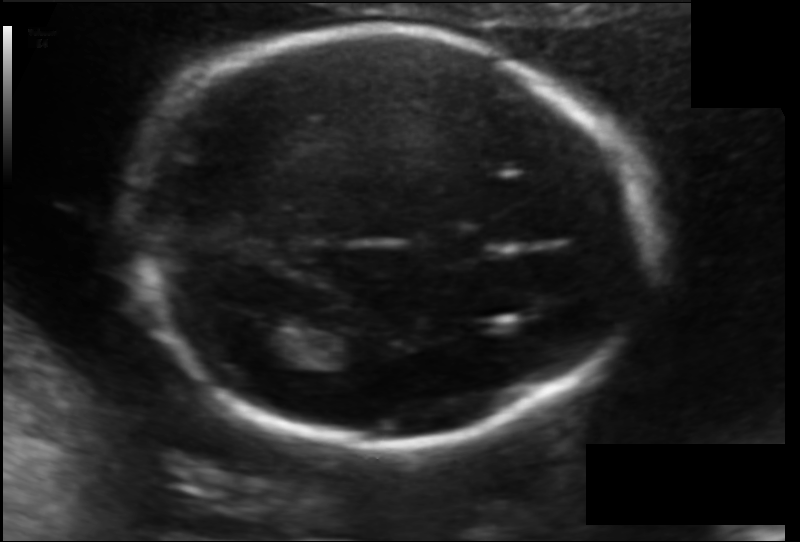
Fetal head ultrasound. Image width: 91.4 mm. Give [x1,y1,x2,y2] bounding boxes for each visible structure among: fetal head, CSP, LV.

Head: [141,33,654,450]
CSP: [421,228,482,261]
Lateral ventricle: [240,326,297,367]